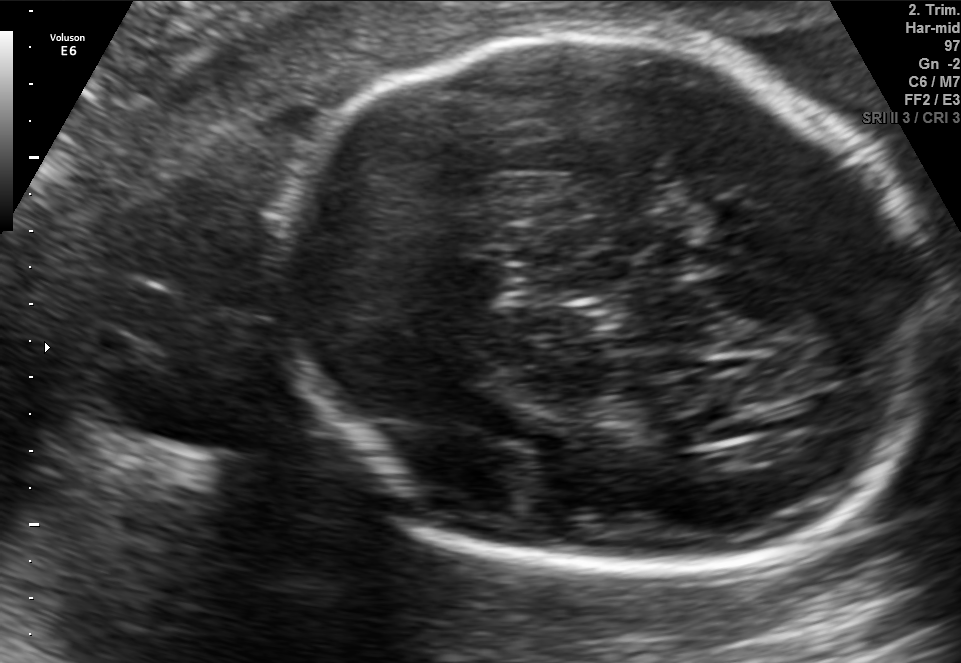
Fetal brain, trans-thalamic plane. Locate the fetal head.

Head: [280,34,934,581]